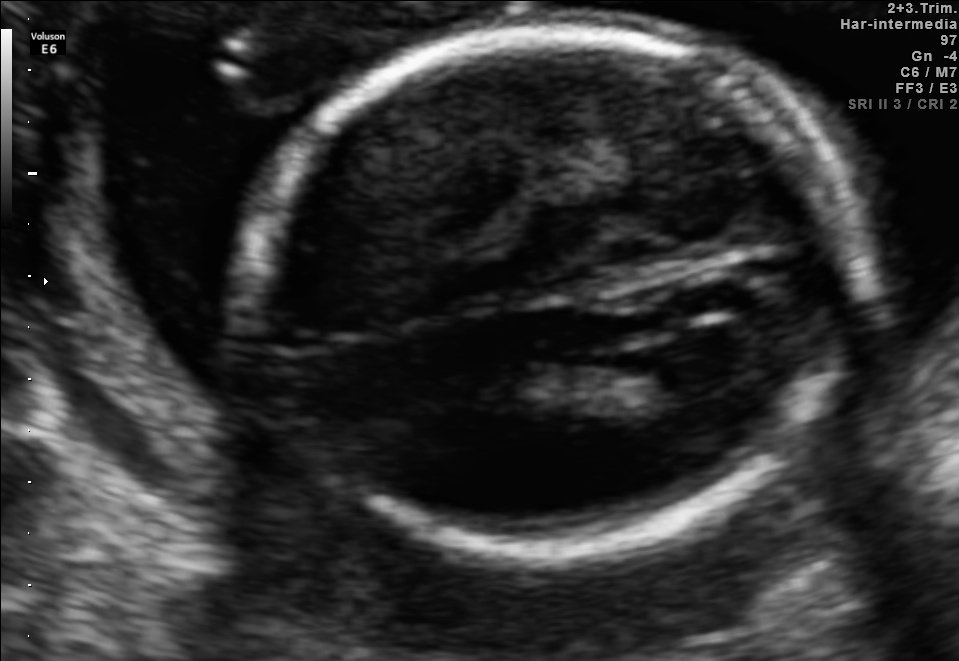
Fetal brain, trans-ventricular plane. Locate the fetal head.

Head: [222,20,869,563]